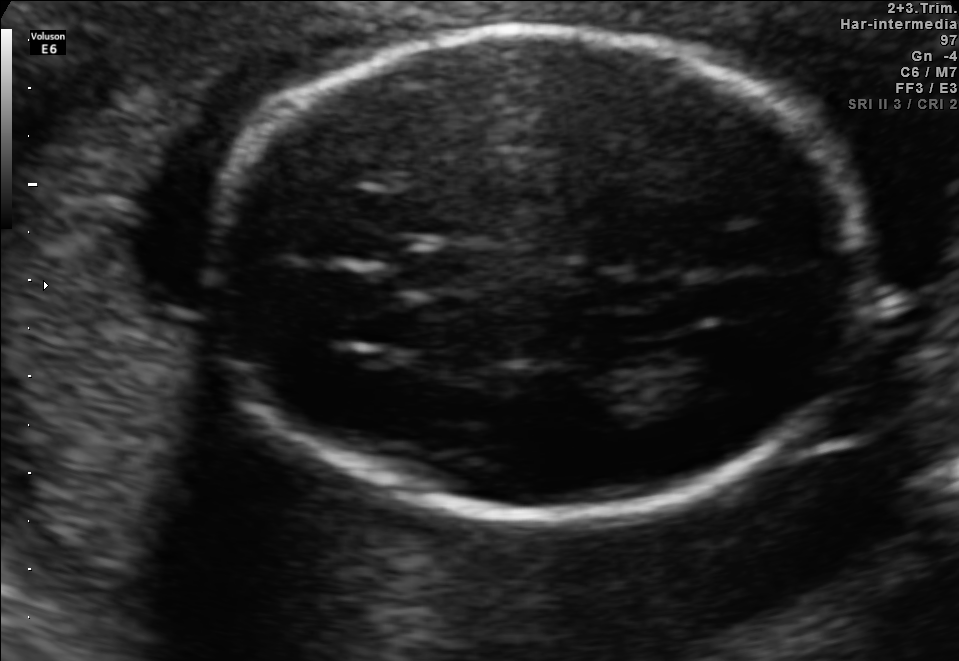
In this fetal brain, trans-thalamic plane, give the bounding box of the cavum septum pellucidum.

[398,246,483,295]